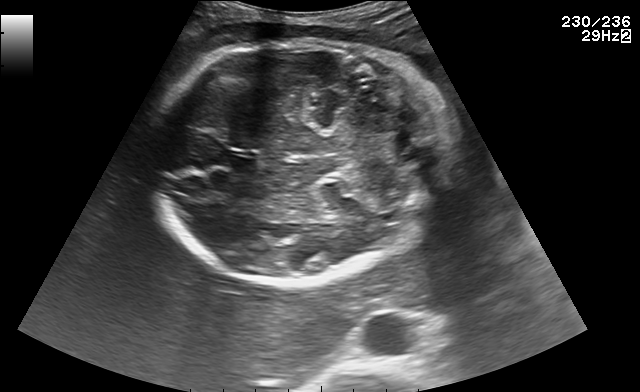
Fetal brain, trans-cerebellum plane. Locate the cavum septum pellucidum.

CSP: [222,153,258,174]